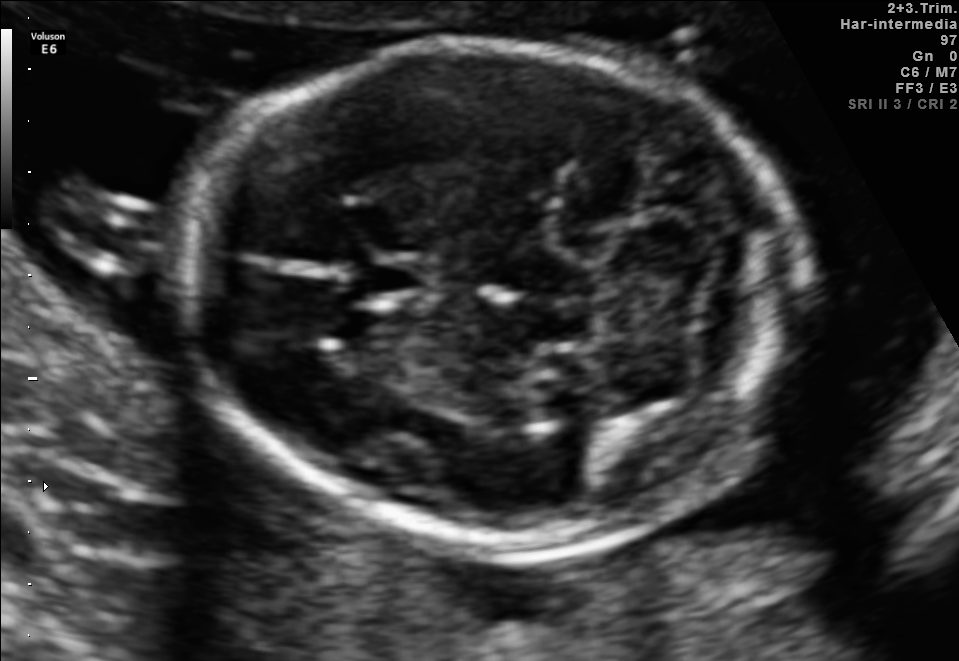
Fetal brain, trans-cerebellum plane. Give [x1,y1,x2,y2] bounding boxes for each visible structure among: fetal head, CSP, LV.

Head: [183,44,808,543]
CSP: [356,255,437,308]